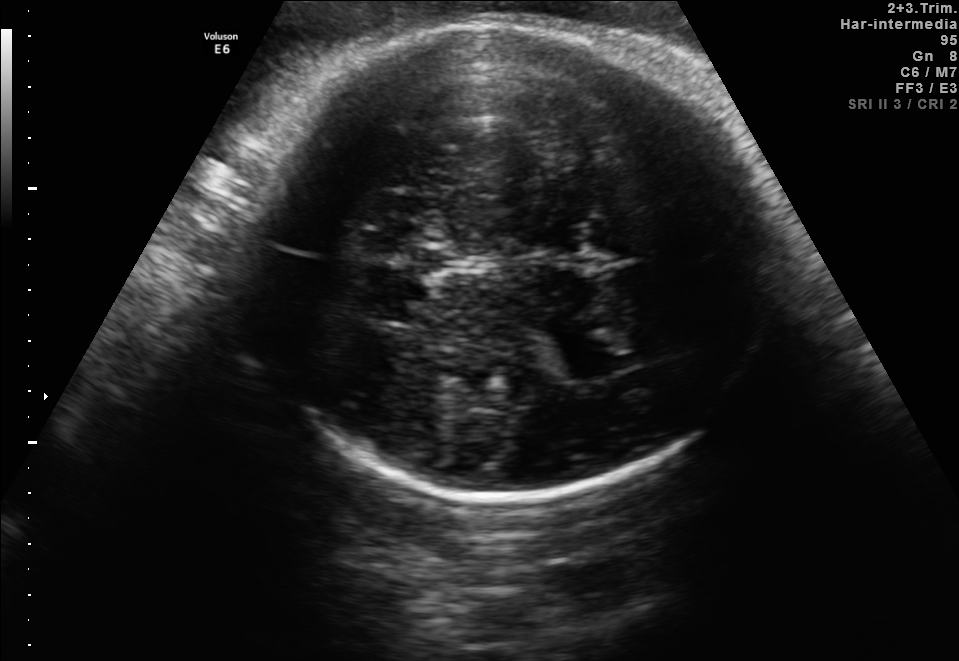
Fetal brain, trans-thalamic plane. Give [x1,y1,x2,y2] bounding boxes for each visible structure among: fetal head, CSP, LV.

Head: [240,24,781,501]